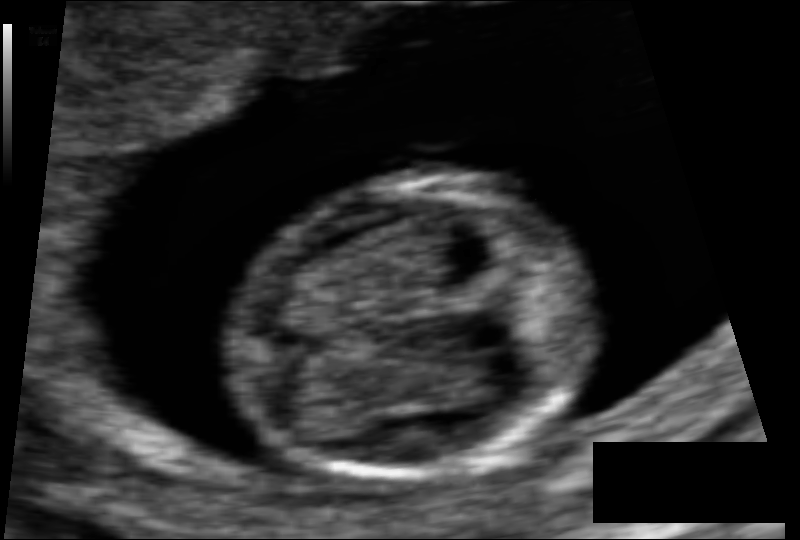
Fetal head ultrasound. Image width: 51.5 mm. Where is the fetal head?

Head bounding box: [229,178,598,475]